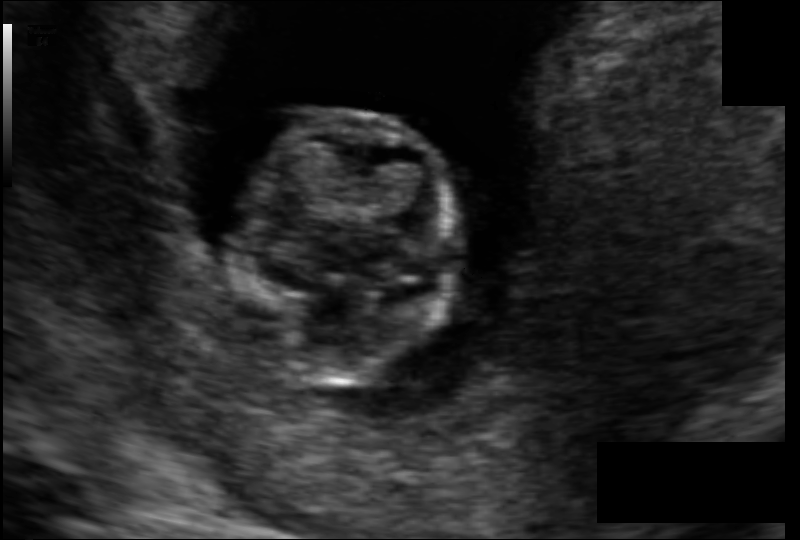
Fetal head ultrasound. Image width: 72.7 mm. Where is the fetal head?

Head bounding box: [237,110,458,387]